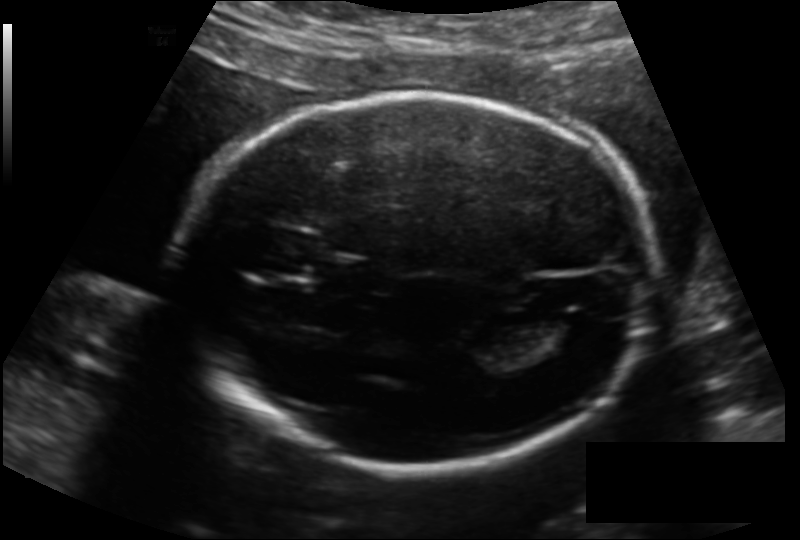
Fetal head ultrasound. Image width: 120.8 mm. Give [x1,y1,x2,y2] bounding boxes for each visible structure among: fetal head, CSP, LV.

Head: [174,94,652,467]
Lateral ventricle: [534,306,600,354]